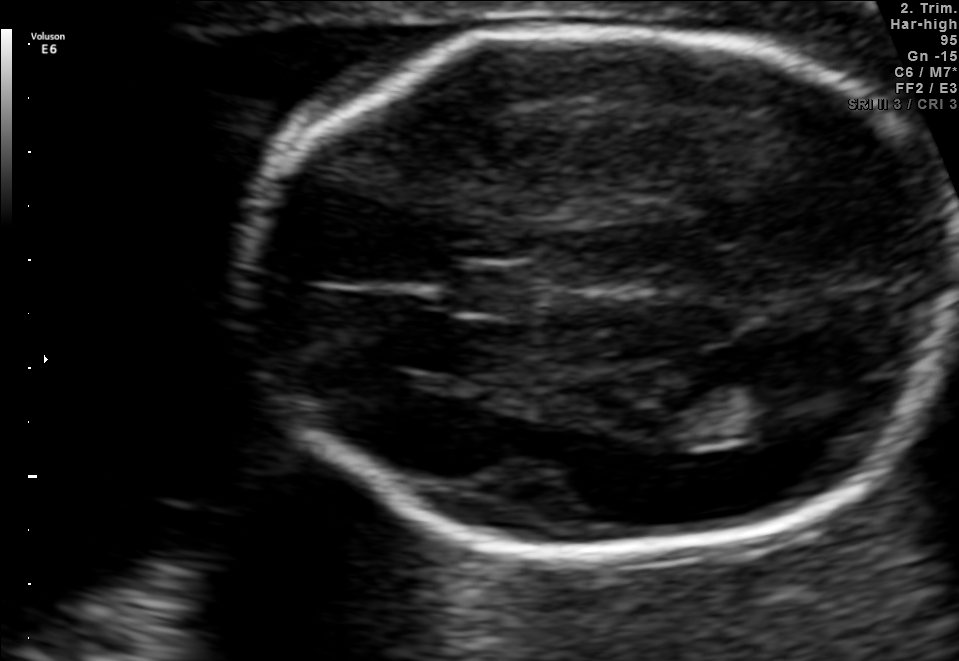
Fetal brain, trans-thalamic plane. Where is the cavum septum pellucidum?

CSP bounding box: [453,265,531,313]